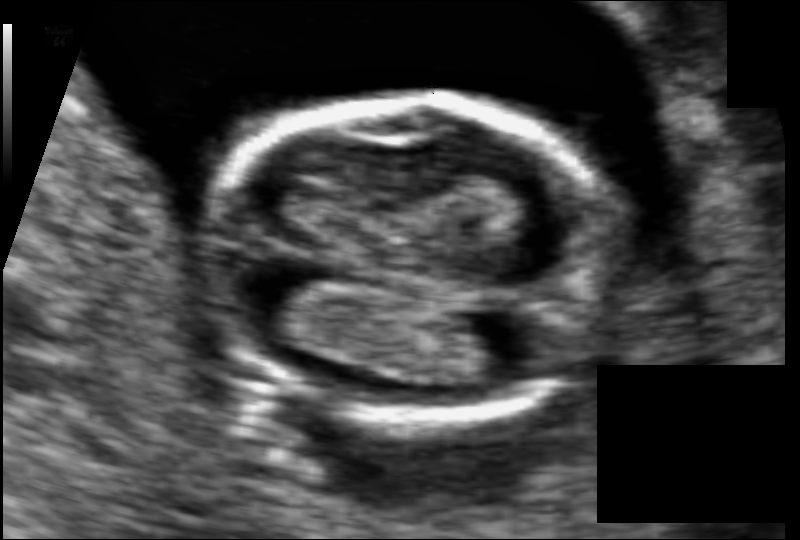
In this fetal head ultrasound, give bounding boxes for the head outline, cavum septum pellucidum (CSP), and lateral ventricle (LV), where visible. Image width: 59.9 mm.

Head: [209,97,630,418]